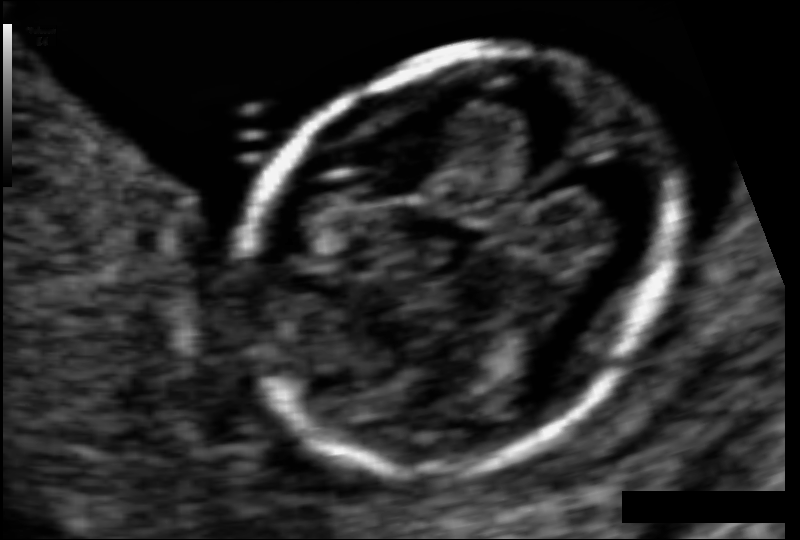
From this fetal ultrasound, estimate the head circumference (image width 48.5 mm).

Head circumference: 83.4 mm.